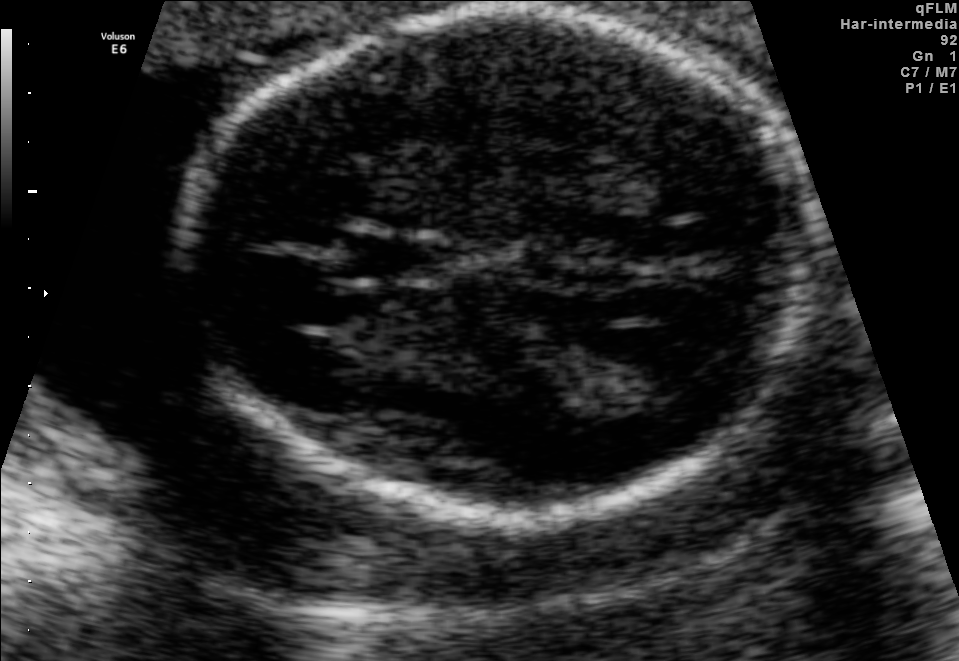
In this fetal brain, trans-thalamic plane, give the bounding box of the lateral ventricle.

[572,312,724,424]